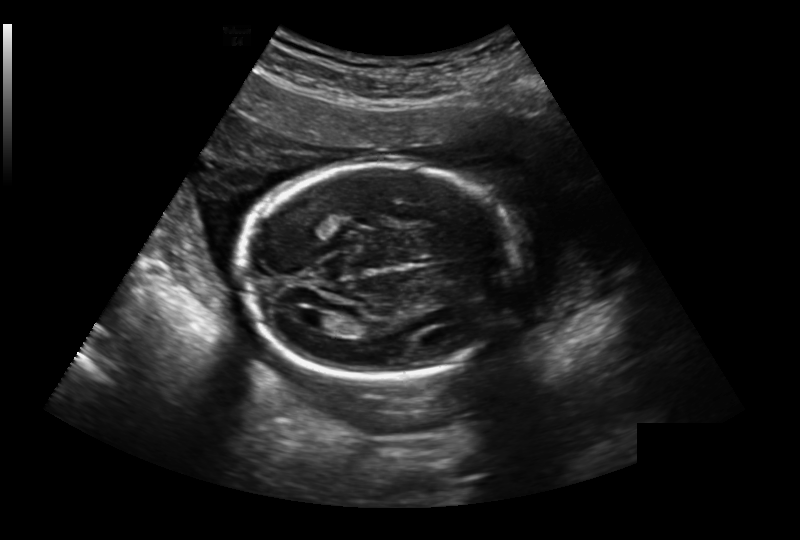
Measure the fetal head circumference shown in this ultrasound image. Image width: 188.5 mm.

Head circumference: 189.1 mm.